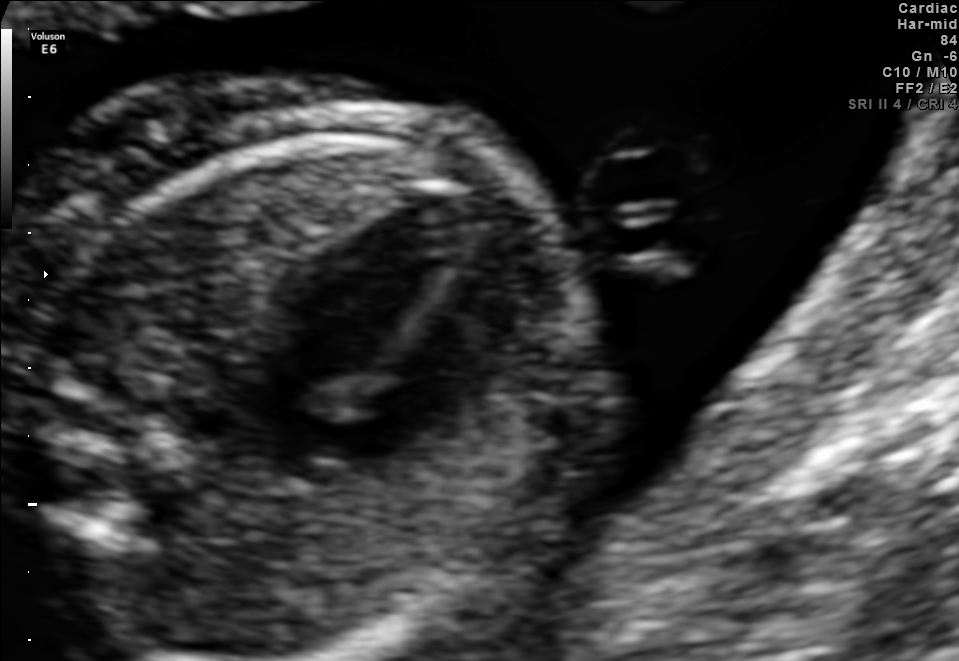
This is a 2D ultrasound frame. Does it show fetal abdomen, fetal brain, fetal femur, fetal thorax, maternal cervix, or other? If it's fetal brain and one of the three standard brain planes (trans-thalamic, trans-cerebellum, trans-ventricular), name which.

Fetal thorax